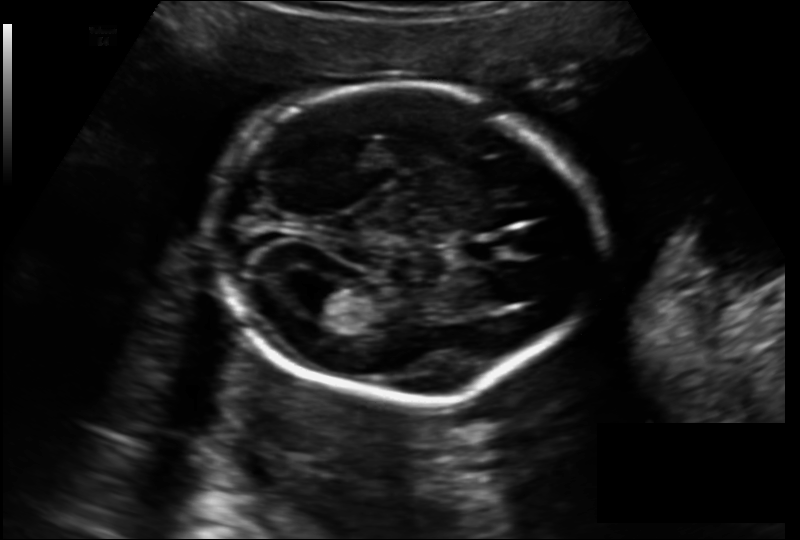
In this fetal head ultrasound, give the bounding box of the cavum septum pellucidum. Image width: 125.9 mm.

[461,237,505,264]